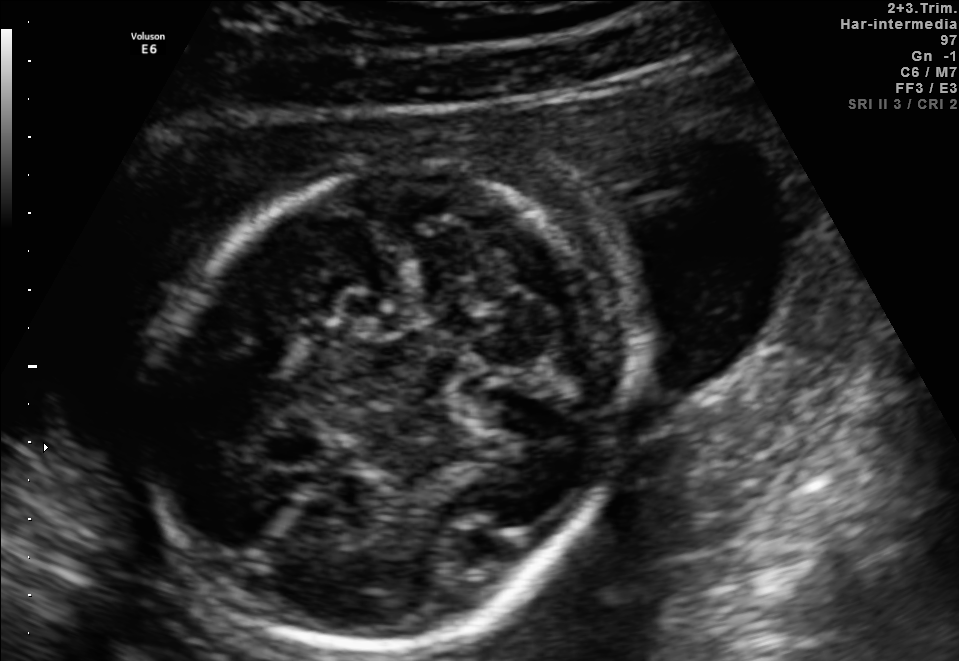
In this fetal brain, trans-cerebellum plane, give the bounding box of the fetal head.

[153,162,616,647]